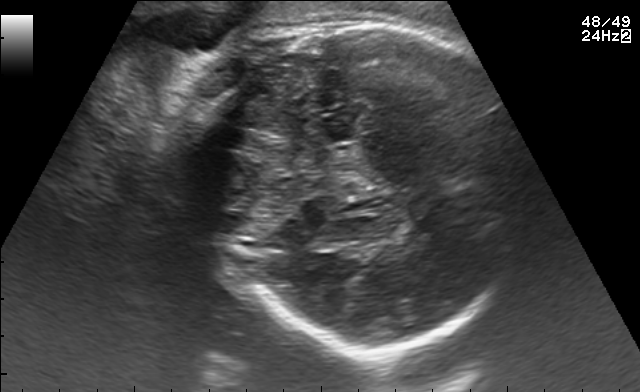
Which standard ultrasound plane is shown: fetal abdomen, fetal brain, fetal femur, fetal thorax, maternal cervix, or other? If it's fetal brain and one of the three standard brain planes (trans-thalamic, trans-cerebellum, trans-ventricular), name which.

Fetal brain (trans-thalamic plane)